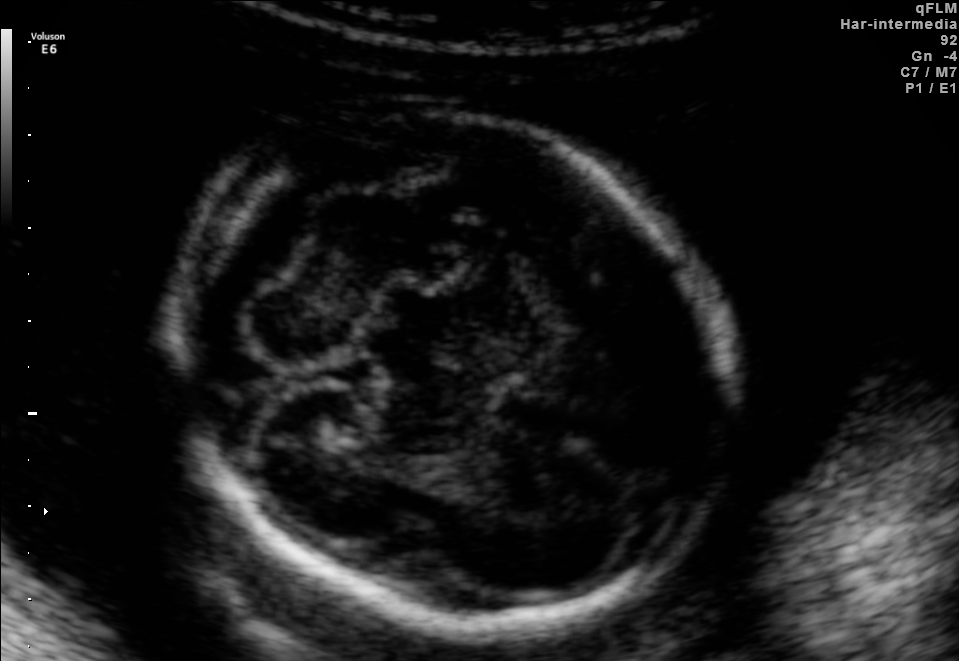
Fetal brain, trans-cerebellum plane. Give [x1,y1,x2,y2] bounding boxes for each visible structure among: fetal head, CSP, LV.

Head: [181,101,726,624]